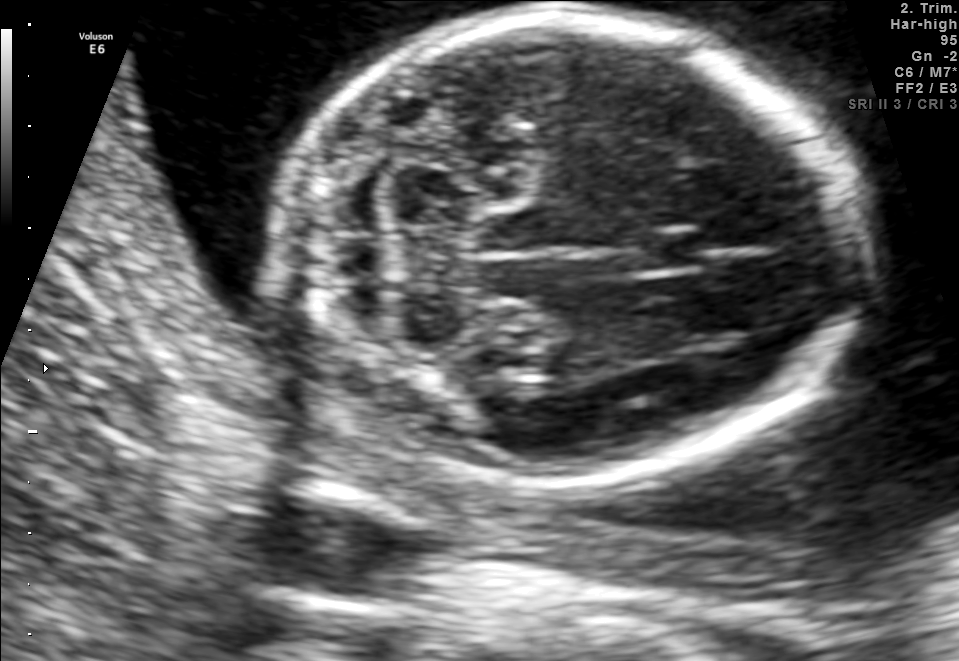
Classify this ultrasound image as one of these — fetal abdomen, fetal brain, fetal femur, fetal thorax, maternal cervix, or other. If it's fetal brain and one of the three standard brain planes (trans-thalamic, trans-cerebellum, trans-ventricular), name which.

Fetal brain (trans-cerebellum plane)